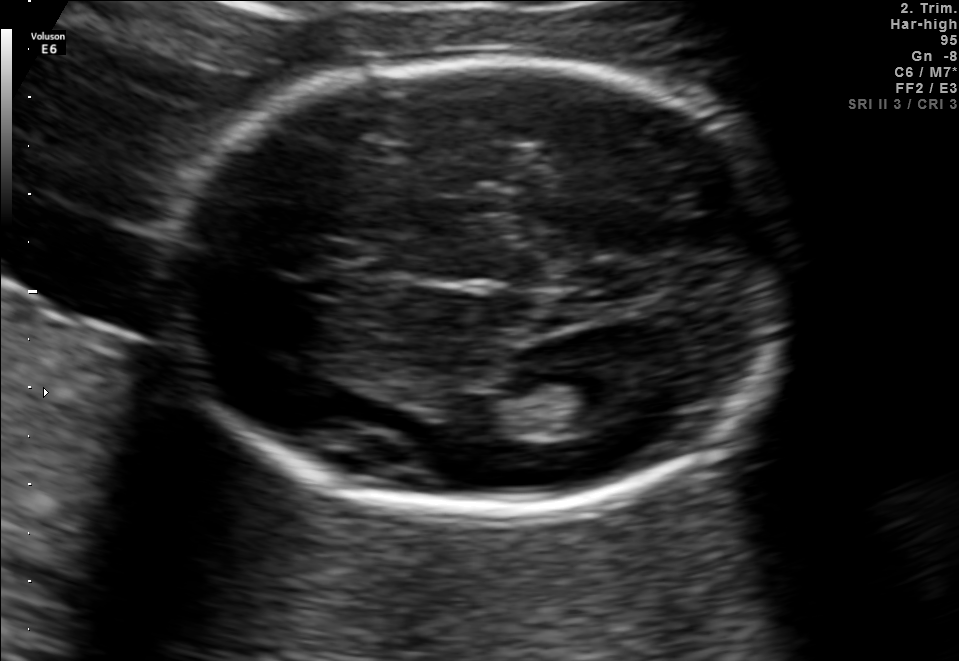
In this fetal brain, trans-thalamic plane, give the bounding box of the lateral ventricle.

[523,363,633,436]